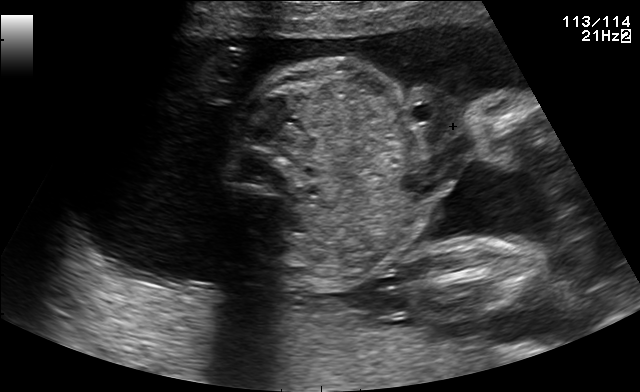
This is a 2D ultrasound frame. Does it show fetal abdomen, fetal brain, fetal femur, fetal thorax, maternal cervix, or other? If it's fetal brain and one of the three standard brain planes (trans-thalamic, trans-cerebellum, trans-ventricular), name which.

Other